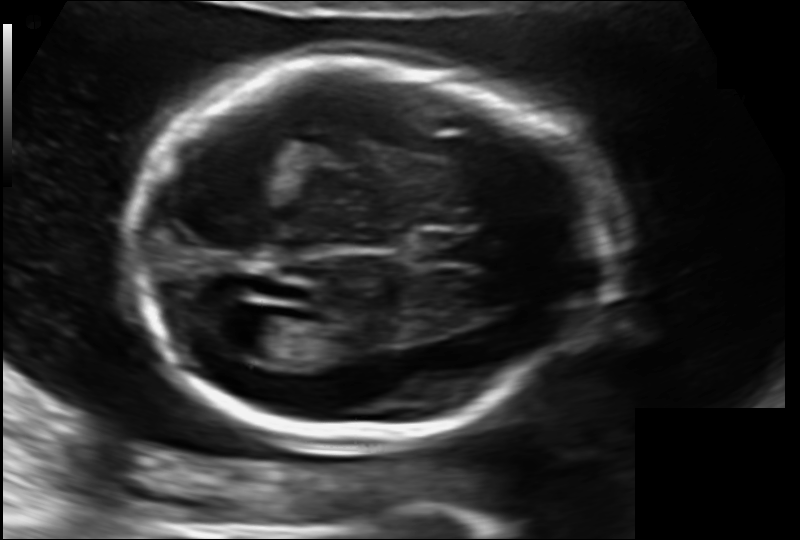
Fetal head ultrasound. Image width: 103.9 mm. Locate the fetal head.

Head: [131,60,602,440]